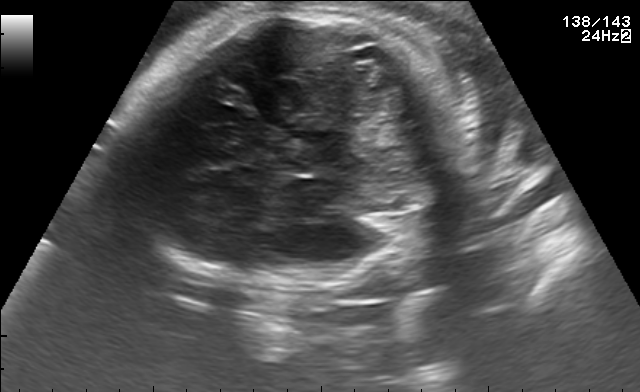
Fetal brain, trans-thalamic plane. Where is the fetal head?

Head bounding box: [125,9,454,288]